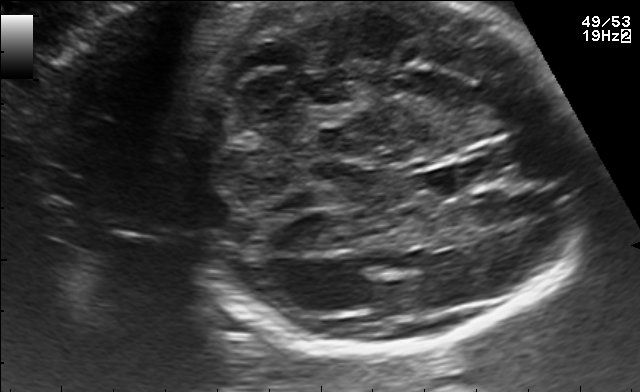
Fetal brain, trans-cerebellum plane. Give [x1,y1,x2,y2] bounding boxes for each visible structure among: fetal head, CSP, LV.

Head: [176,1,581,352]